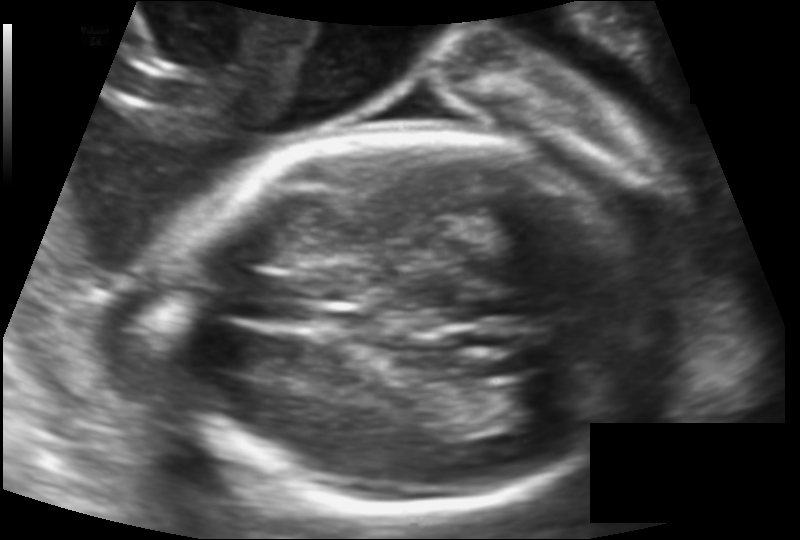
Estimate the fetal head circumference from this 2D ultrasound. Image width: 106.2 mm.

Head circumference: 177.5 mm.